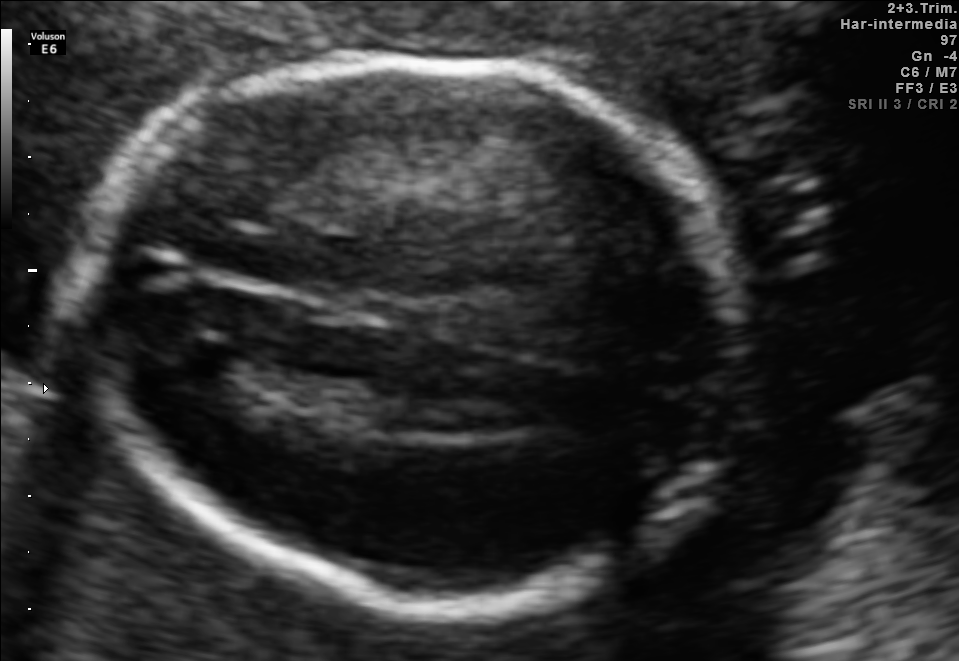
Fetal brain, trans-thalamic plane. Locate the fetal head.

Head: [82,58,745,605]